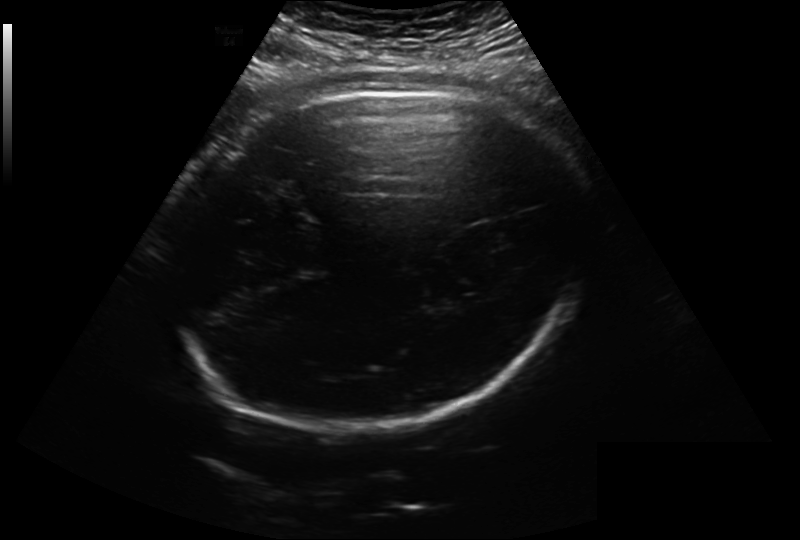
Fetal head ultrasound. Image width: 223.6 mm. Give [x1,y1,x2,y2] bounding boxes for each visible structure among: fetal head, CSP, LV.

Head: [164,91,595,426]